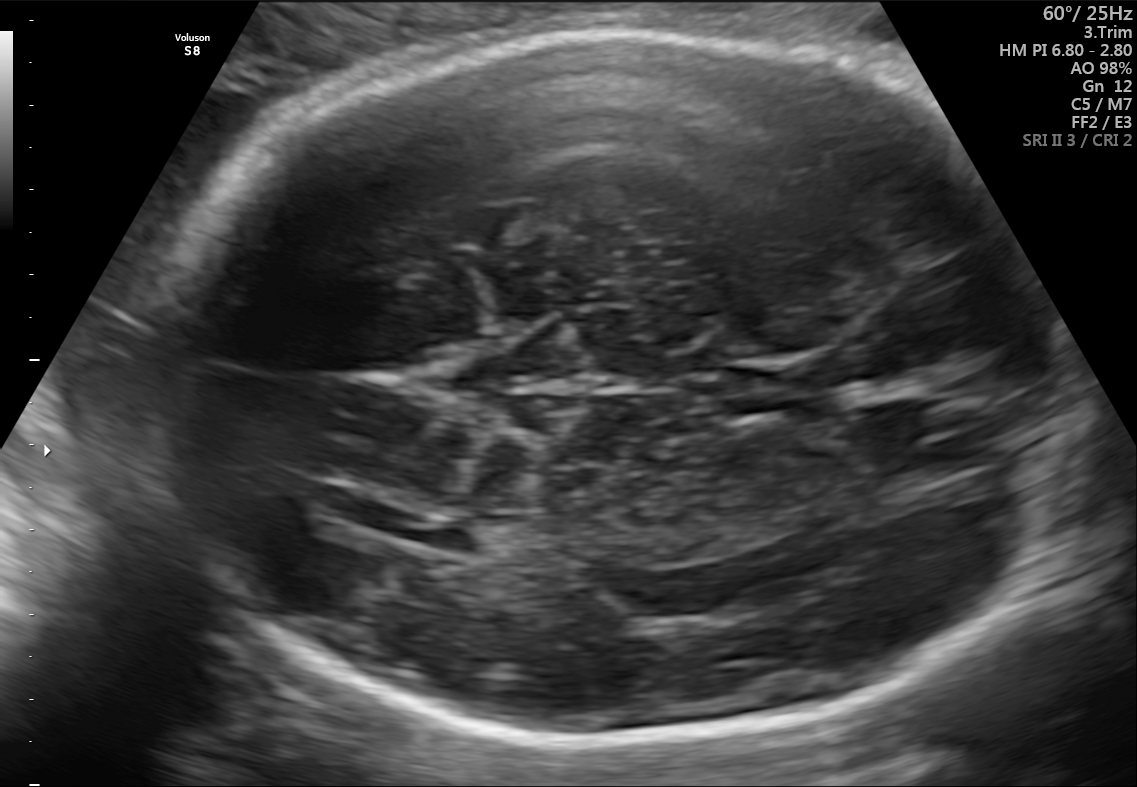
In this fetal brain, trans-ventricular plane, give bounding boxes for the head outline, cavum septum pellucidum (CSP), and lateral ventricle (LV), where visible.

Head: [139,25,1053,750]
CSP: [731,369,805,416]